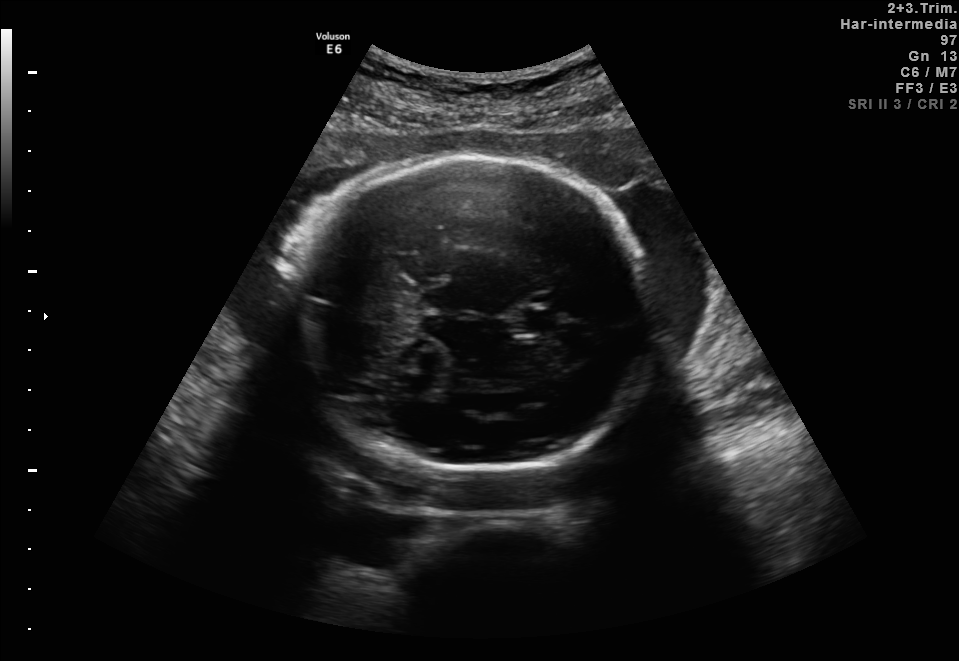
Fetal brain, trans-thalamic plane. Locate the fetal head.

Head: [293,155,658,468]